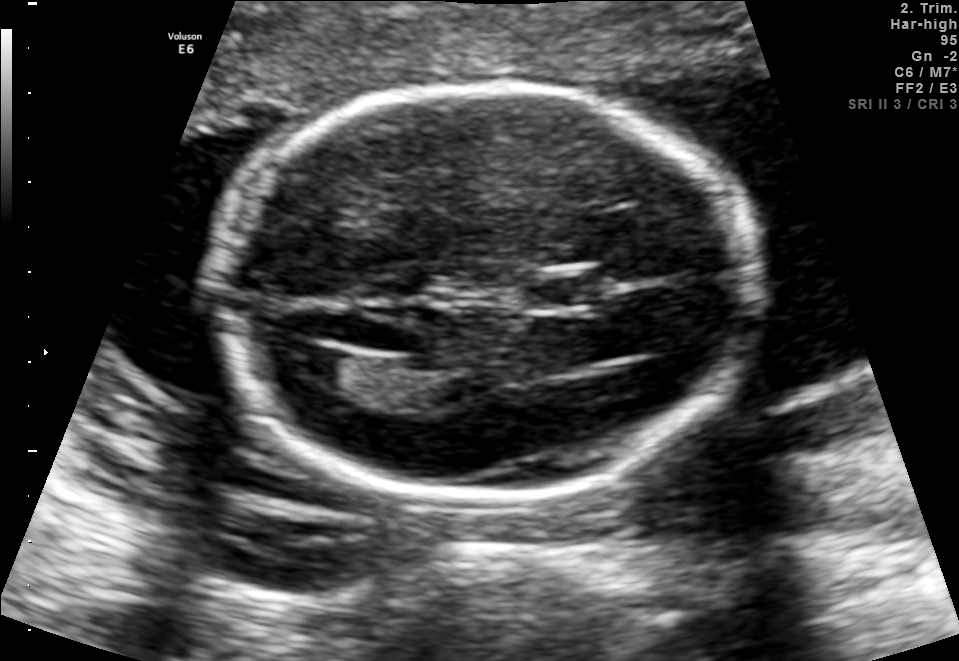
Fetal brain, trans-ventricular plane. Where is the cavum septum pellucidum?

CSP bounding box: [521,274,621,309]